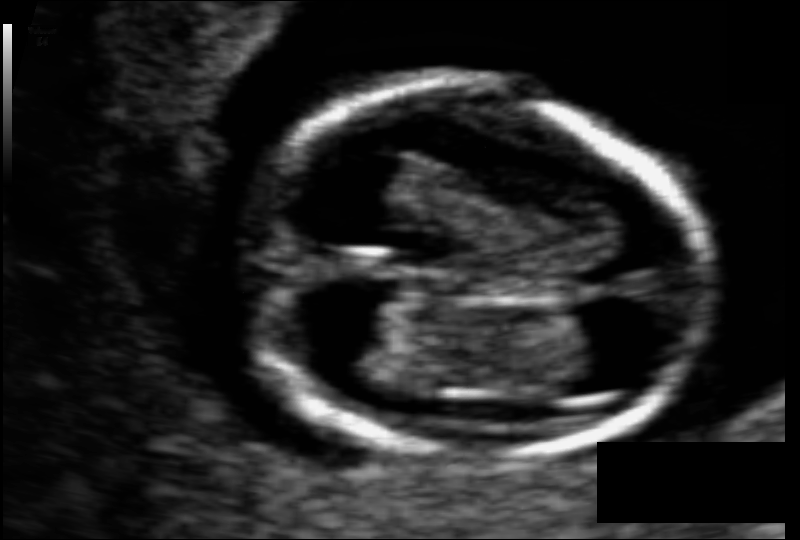
Measure the fetal head circumference shown in this ultrasound image. Image width: 50.4 mm.

Head circumference: 84.4 mm.